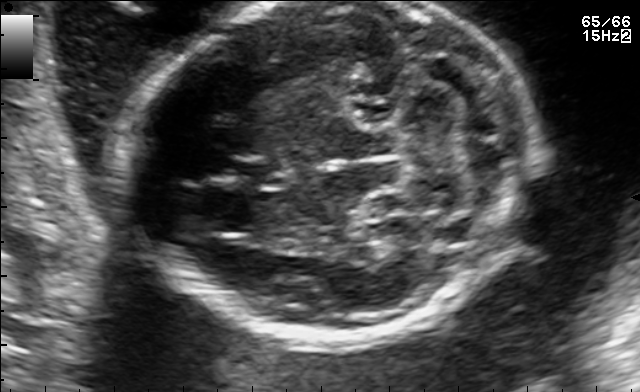
Fetal brain, trans-cerebellum plane. Locate the fetal head.

Head: [129,2,542,343]